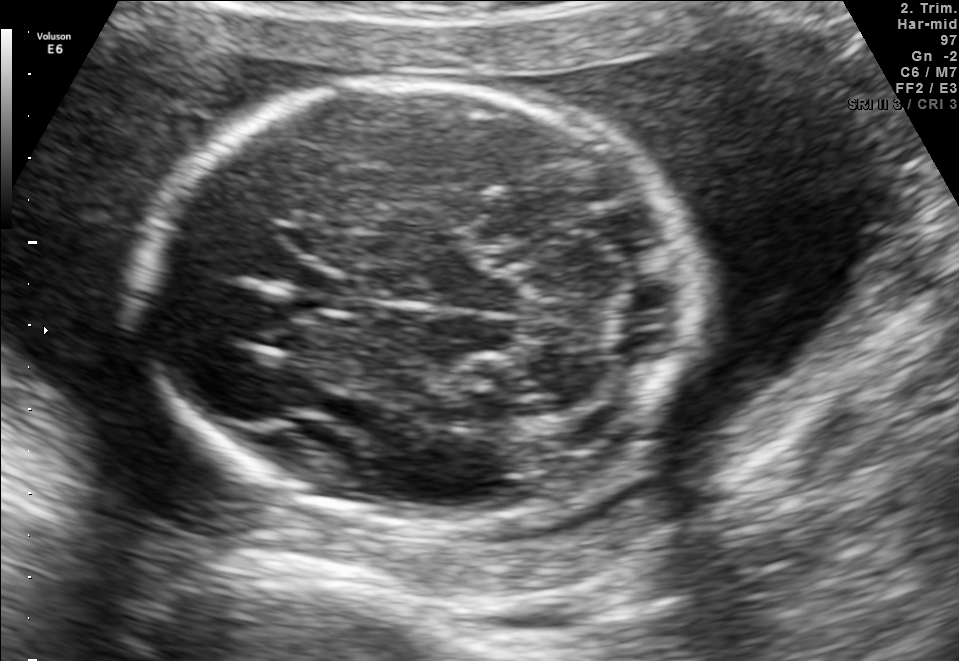
Fetal brain, trans-cerebellum plane. Give [x1,y1,x2,y2] bounding boxes for each visible structure among: fetal head, CSP, LV.

Head: [142,77,691,528]